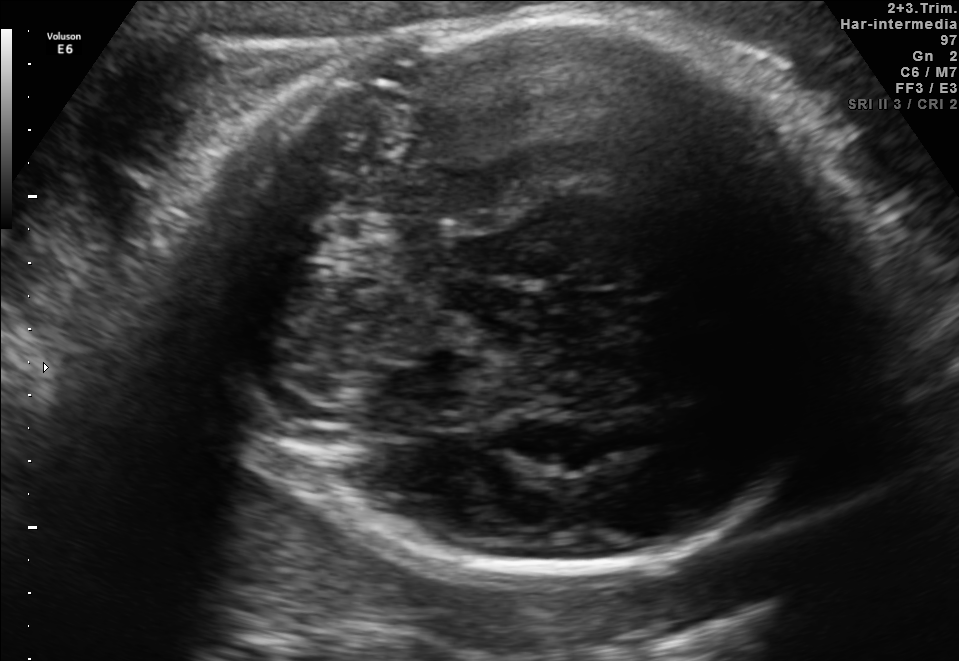
Fetal brain, trans-thalamic plane. Where is the fetal head?

Head bounding box: [203,9,864,582]